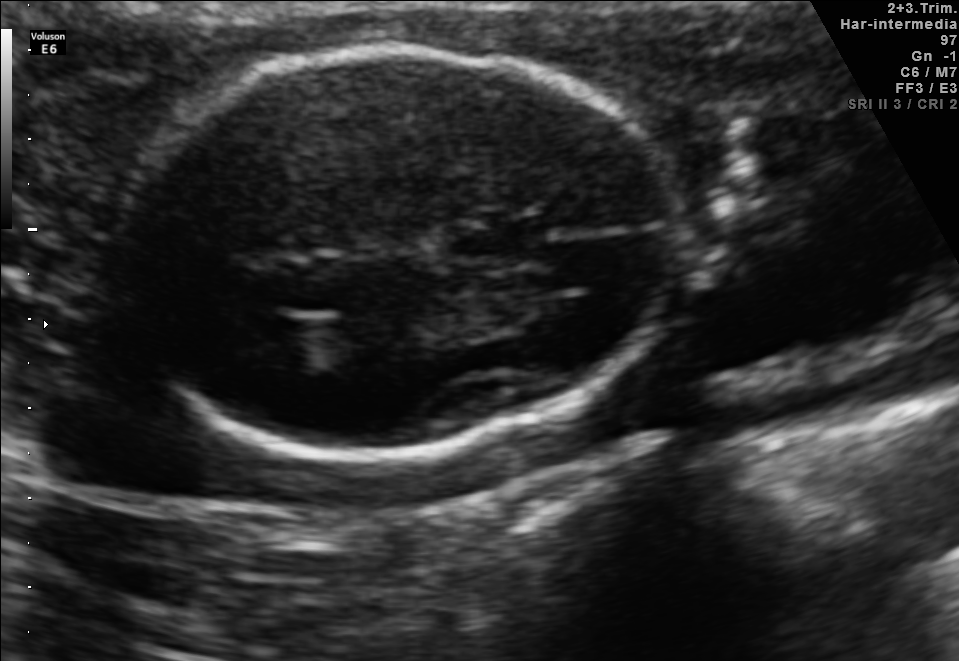
In this fetal brain, trans-thalamic plane, give the bounding box of the fetal head.

[116,48,673,453]